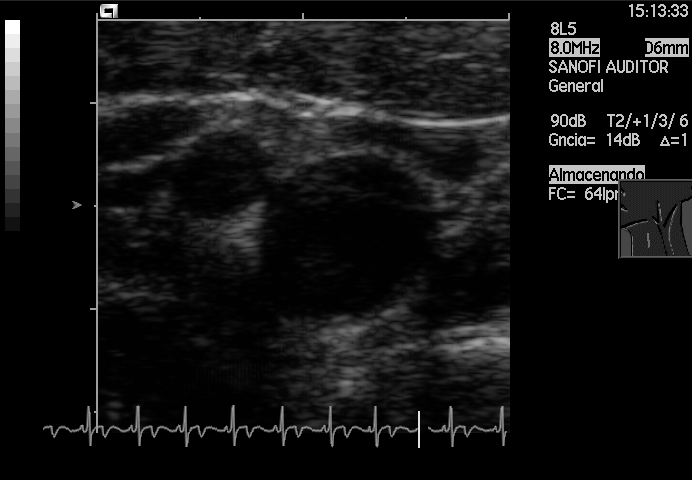
Which standard ultrasound plane is shown: fetal abdomen, fetal brain, fetal femur, fetal thorax, maternal cervix, or other? If it's fetal brain and one of the three standard brain planes (trans-thalamic, trans-cerebellum, trans-ventricular), name which.

Other